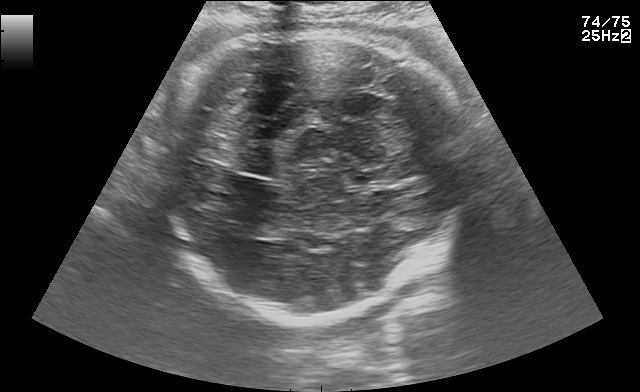
In this fetal brain, trans-thalamic plane, give the bounding box of the fetal head.

[158,32,468,320]